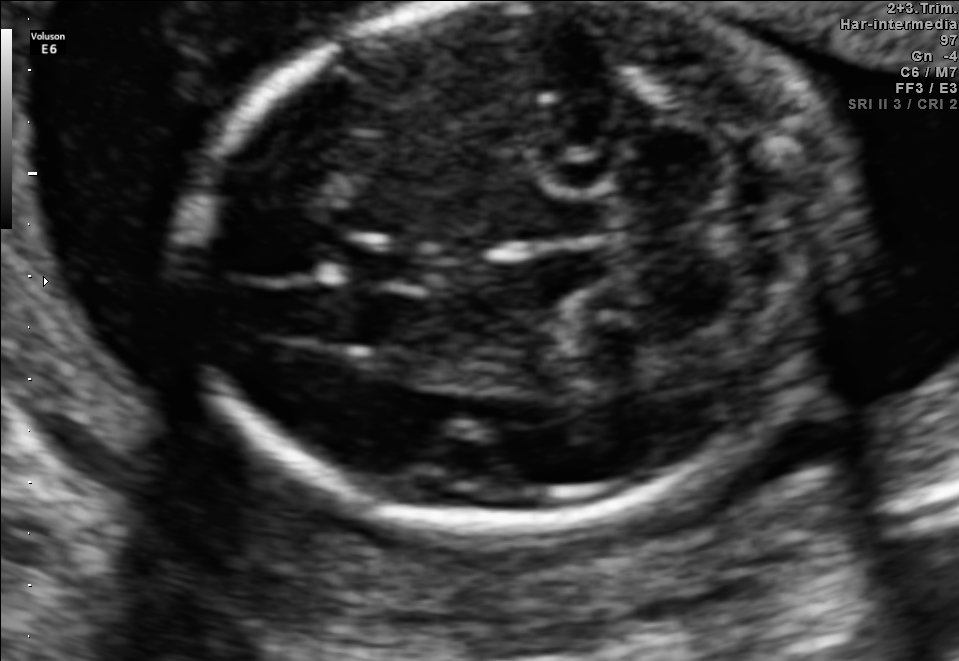
Fetal brain, trans-cerebellum plane. Give [x1,y1,x2,y2] bounding boxes for each visible structure among: fetal head, CSP, LV.

Head: [181,6,850,517]
CSP: [328,235,426,291]